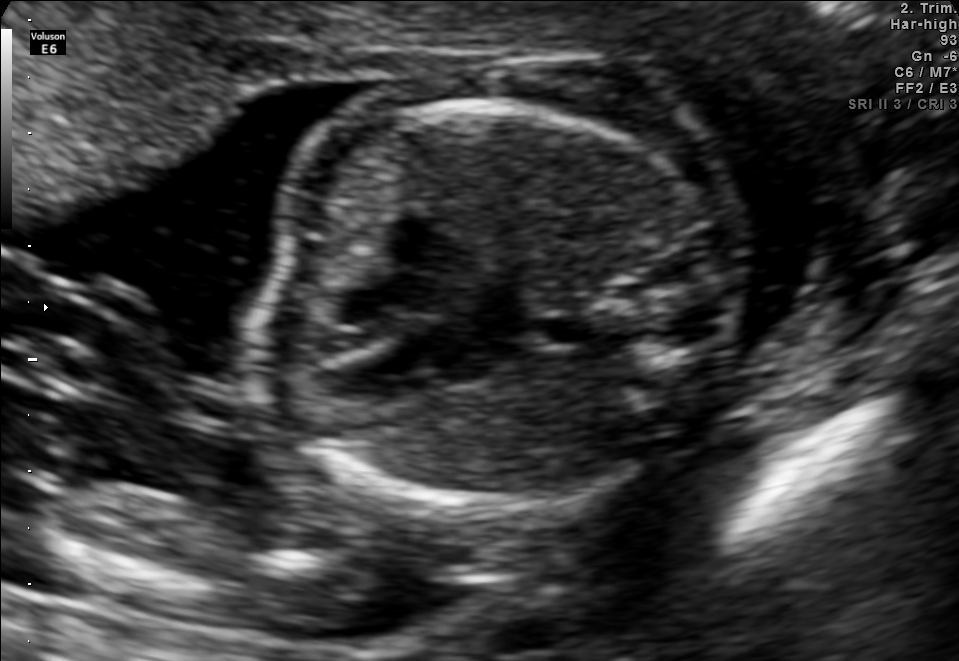
This is a 2D ultrasound frame. Does it show fetal abdomen, fetal brain, fetal femur, fetal thorax, maternal cervix, or other? If it's fetal brain and one of the three standard brain planes (trans-thalamic, trans-cerebellum, trans-ventricular), name which.

Fetal thorax